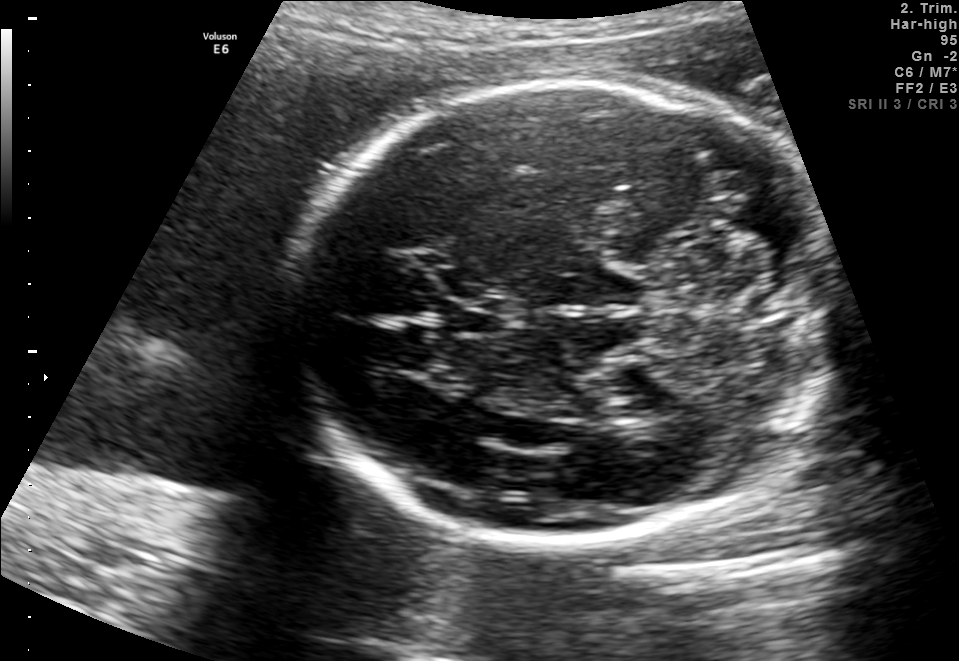
Classify this ultrasound image as one of these — fetal abdomen, fetal brain, fetal femur, fetal thorax, maternal cervix, or other. If it's fetal brain and one of the three standard brain planes (trans-thalamic, trans-cerebellum, trans-ventricular), name which.

Fetal brain (trans-cerebellum plane)